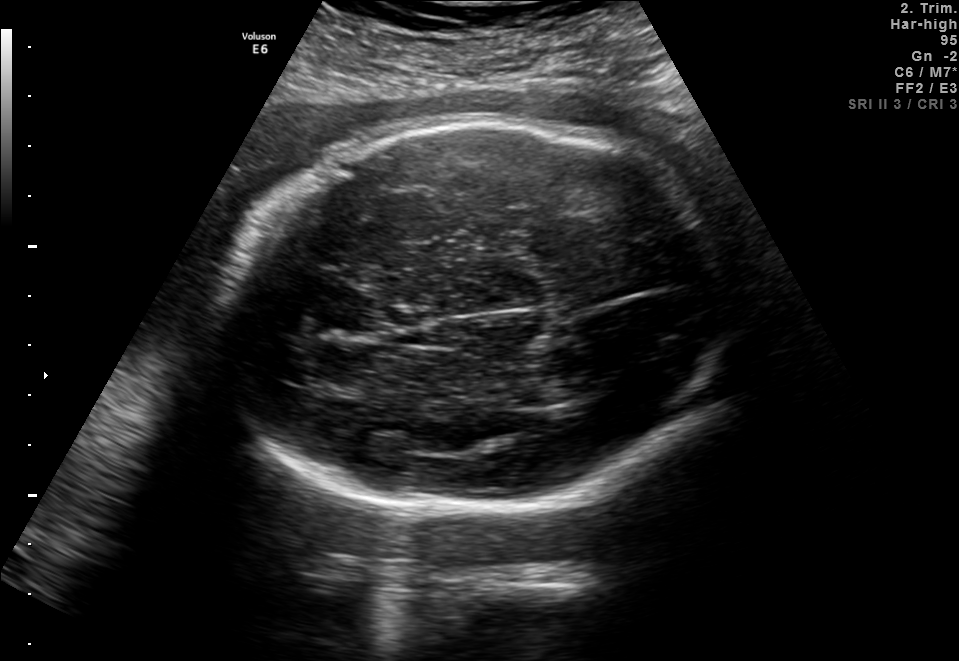
In this fetal brain, trans-thalamic plane, give the bounding box of the fetal head.

[224,125,743,508]